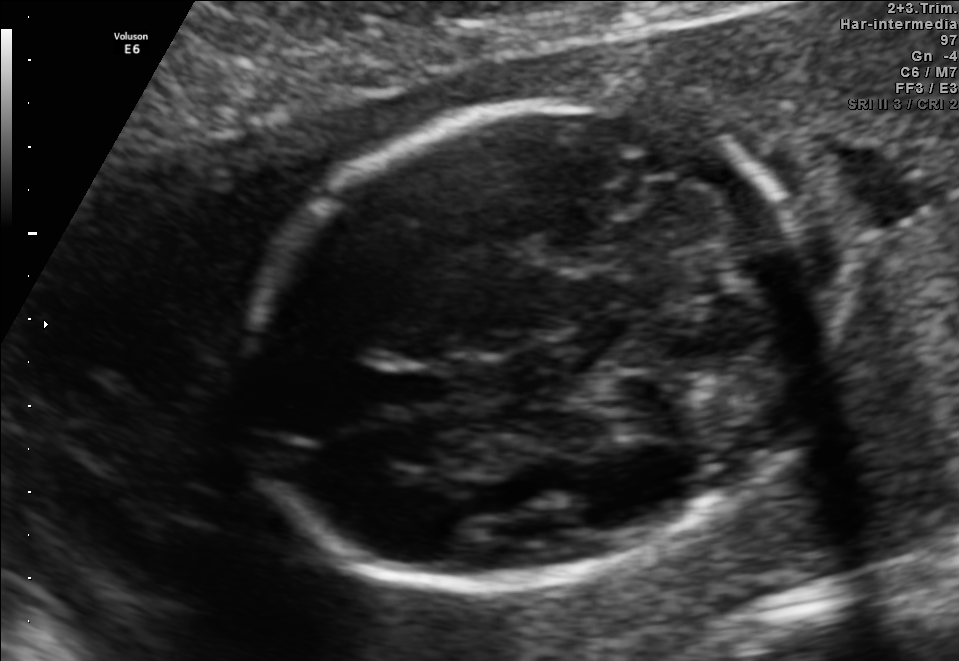
Fetal brain, trans-cerebellum plane. Locate the fetal head.

Head: [247,102,826,581]